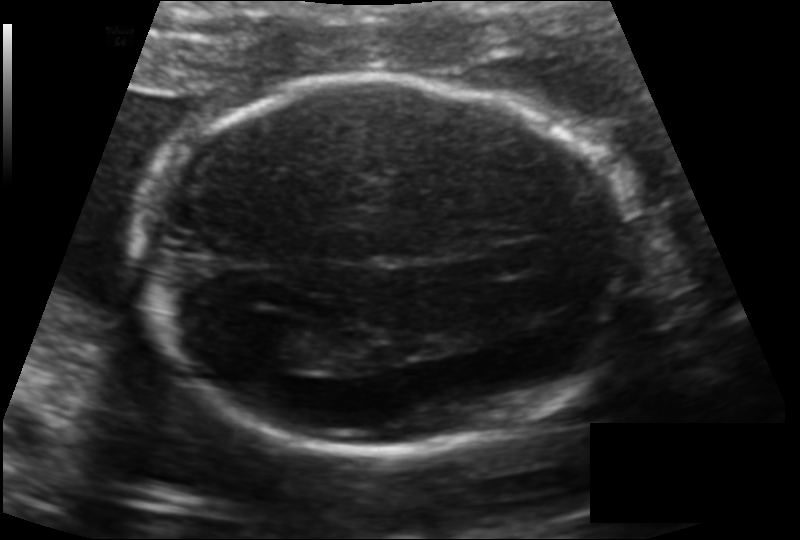
Fetal head ultrasound. Image width: 107.0 mm. Locate the fetal head.

Head: [149,77,637,450]